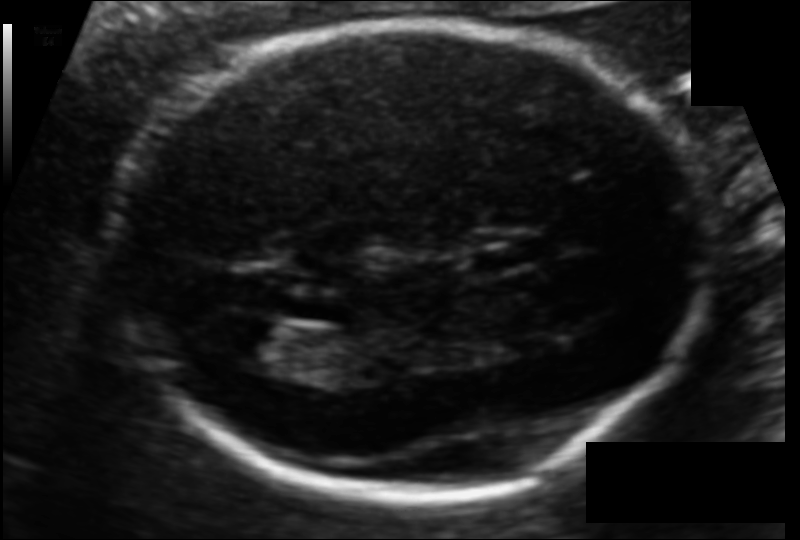
Fetal head ultrasound. Image width: 85.1 mm. Locate the cavum septum pellucidum.

CSP: [462,231,544,279]